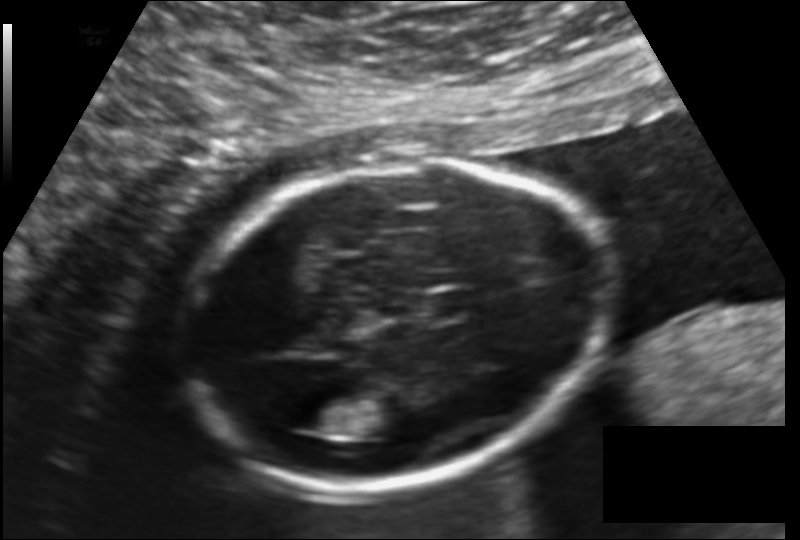
Estimate the fetal head circumference from this 2D ultrasound. Image width: 112.0 mm.

Head circumference: 178.3 mm.